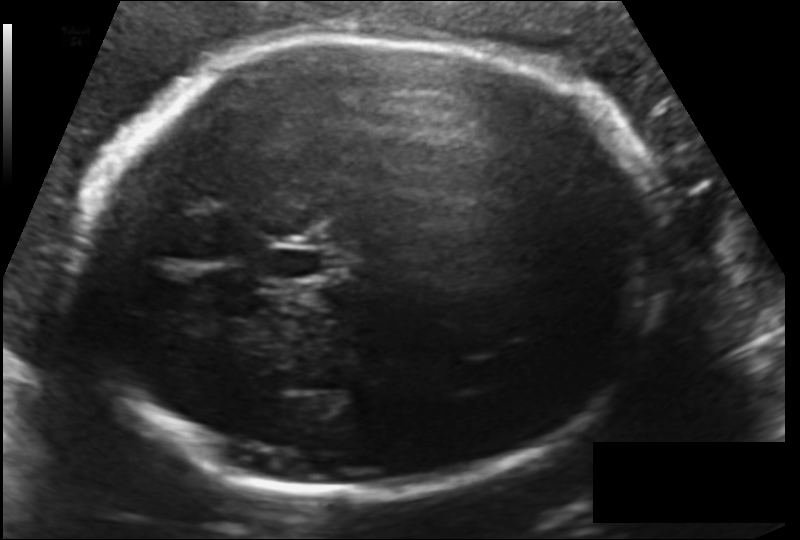
Fetal head ultrasound. Image width: 122.1 mm. Locate the fetal head and, if visible, the cavum septum pellucidum (CSP) and lateral ventricle (LV). Give bounding boxes as [x1,y1,x2,y2].

Head: [74,35,666,498]
CSP: [265,244,330,282]